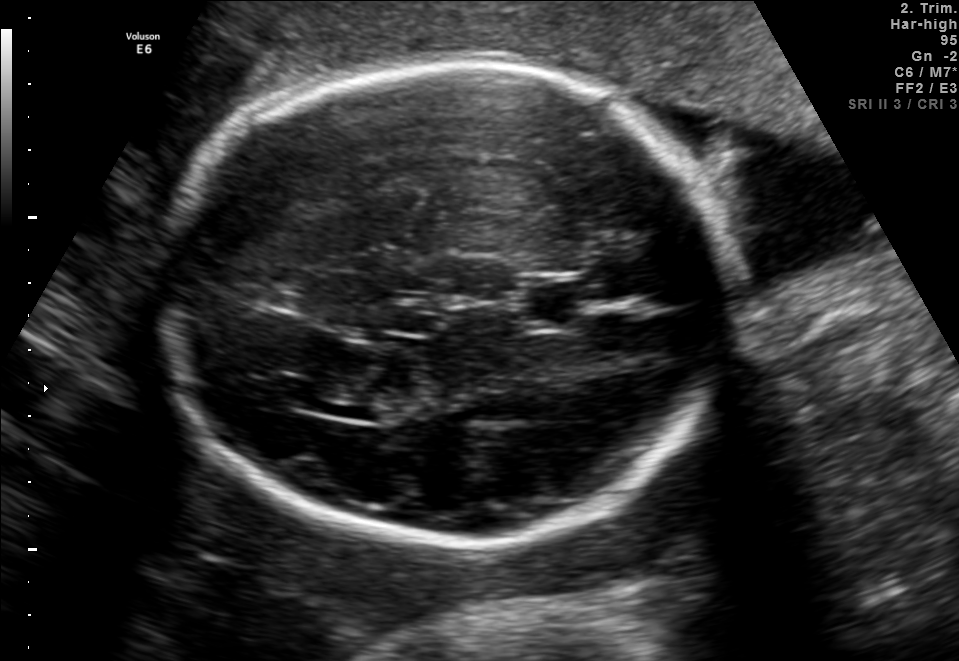
In this fetal brain, trans-thalamic plane, give the bounding box of the lateral ventricle.

[281,377,386,423]